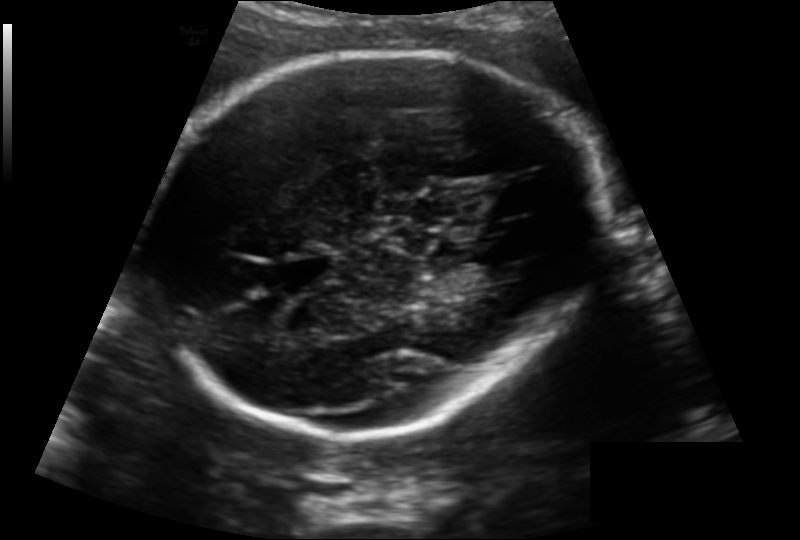
Estimate the fetal head circumference from this 2D ultrasound.

Head circumference: 222.3 mm (image width 130.3 mm).